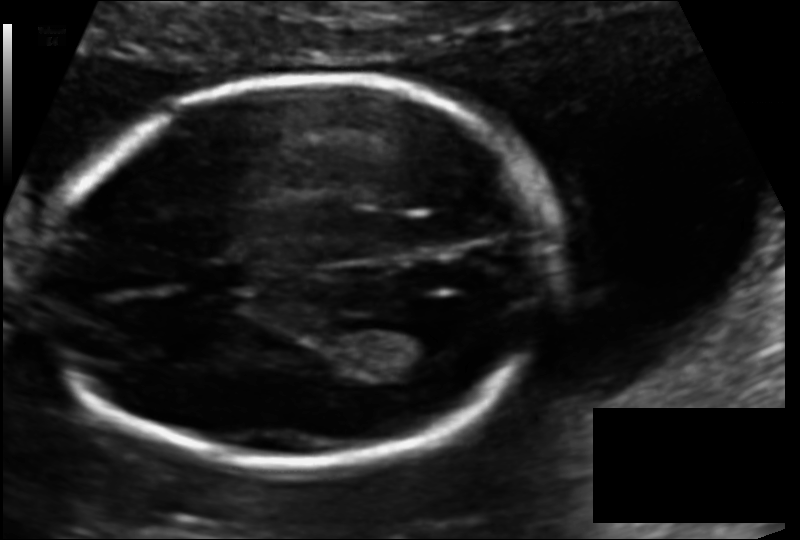
In this fetal head ultrasound, give bounding boxes for the head outline, cavum septum pellucidum (CSP), and lateral ventricle (LV), where visible. Image width: 90.5 mm.

Head: [53,79,549,466]
CSP: [180,258,252,300]
Lateral ventricle: [355,310,450,374]